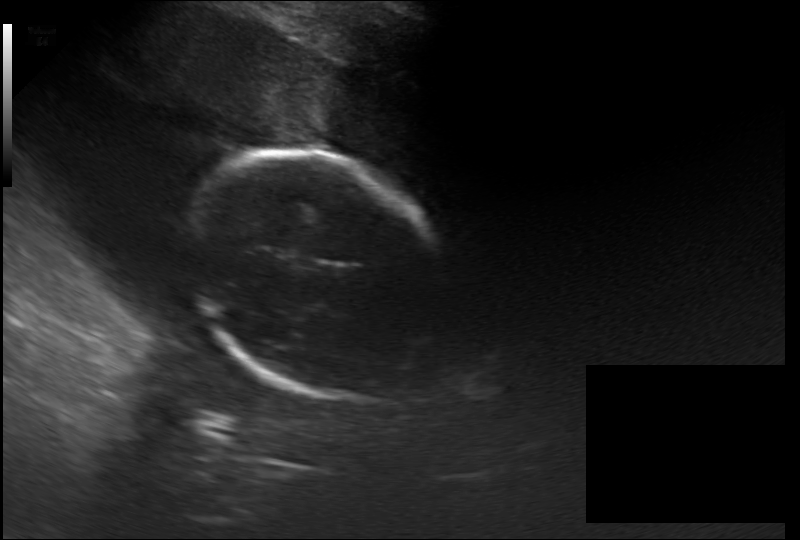
Fetal head ultrasound. Image width: 211.0 mm. Give [x1,y1,x2,y2] bounding boxes for each visible structure among: fetal head, CSP, LV.

Head: [184,153,455,400]